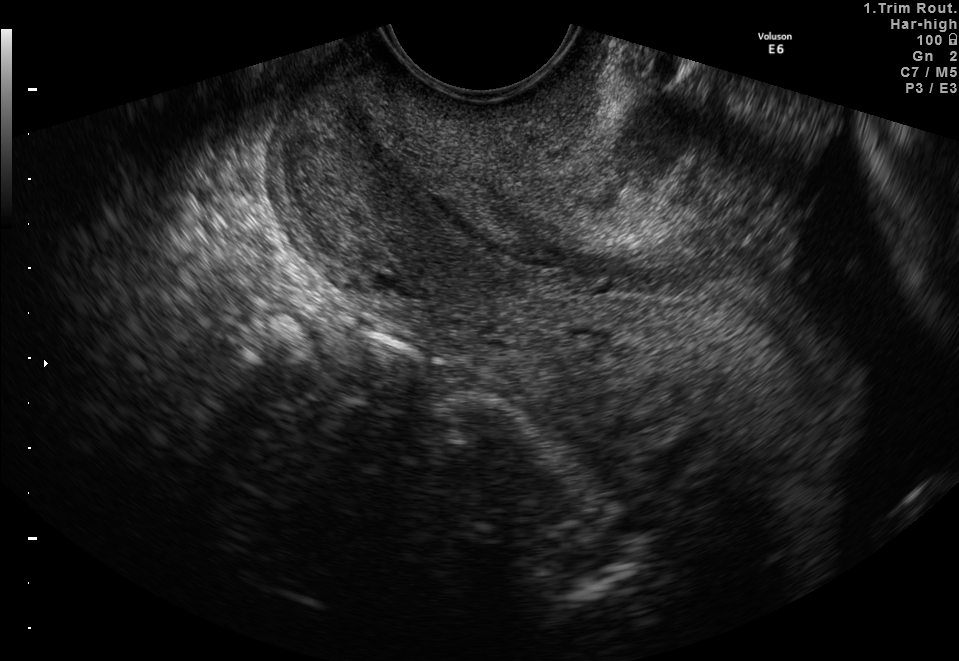
Which standard ultrasound plane is shown: fetal abdomen, fetal brain, fetal femur, fetal thorax, maternal cervix, or other? If it's fetal brain and one of the three standard brain planes (trans-thalamic, trans-cerebellum, trans-ventricular), name which.

Maternal cervix